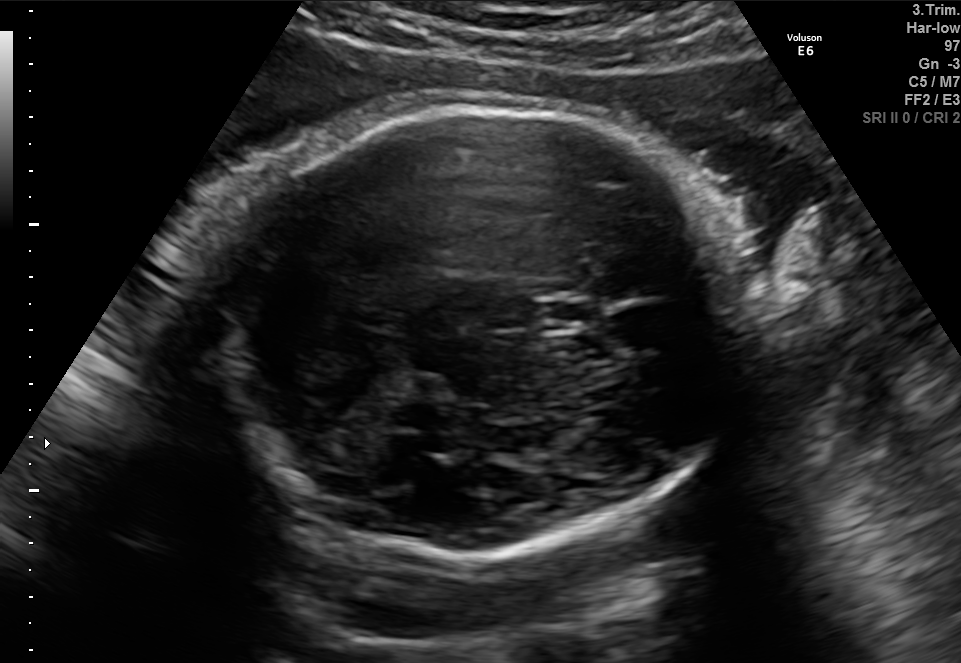
Fetal brain, trans-thalamic plane. Locate the fetal head and, if visible, the cavum septum pellucidum (CSP) and lateral ventricle (LV). Give bounding boxes as [x1,y1,x2,y2].

Head: [218,105,755,558]
CSP: [534,299,596,330]